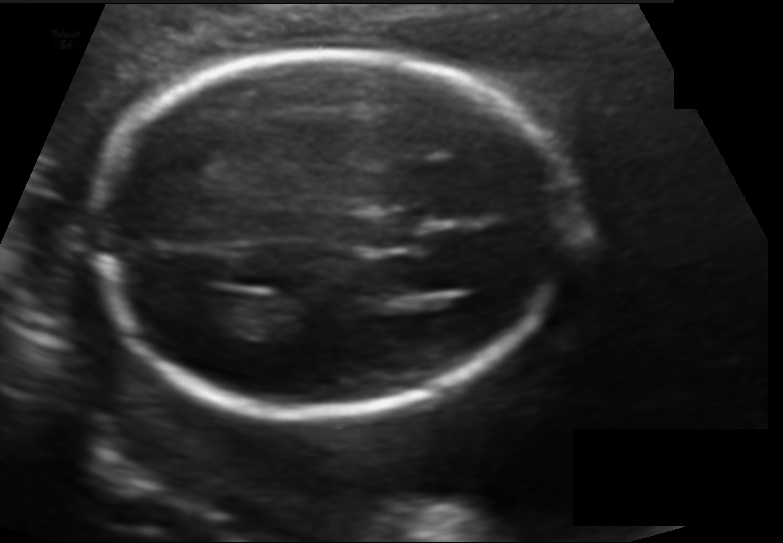
In this fetal head ultrasound, give the bounding box of the fetal head. Image width: 100.2 mm.

[93,55,564,412]